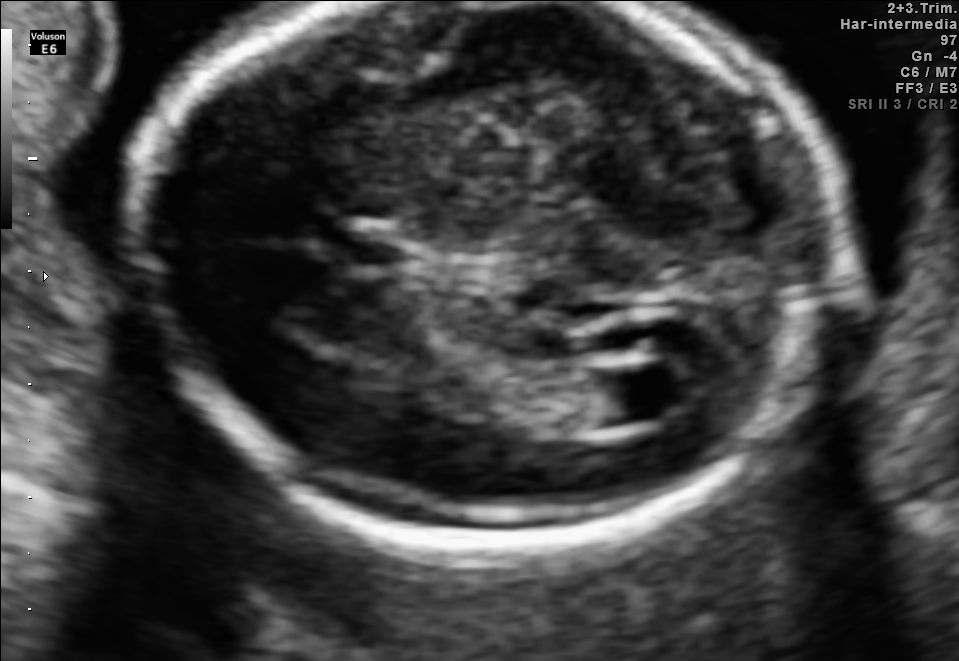
Fetal brain, trans-ventricular plane. Give [x1,y1,x2,y2] bounding boxes for each visible structure among: CSP, LV.

CSP: [349,237,407,269]
Lateral ventricle: [582,357,689,429]